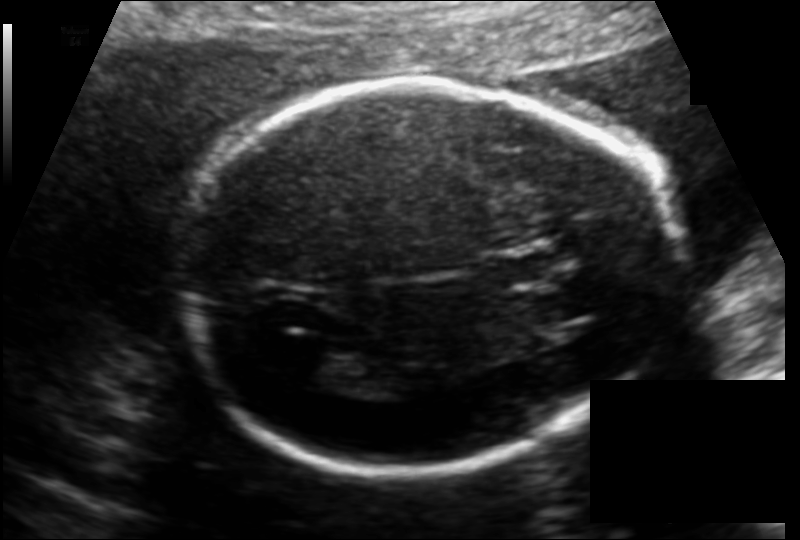
In this fetal head ultrasound, give bounding boxes for the head outline, cavum septum pellucidum (CSP), and lateral ventricle (LV), where visible. Image width: 104.3 mm.

Head: [176,78,674,479]
CSP: [491,238,571,291]
Lateral ventricle: [288,339,367,392]